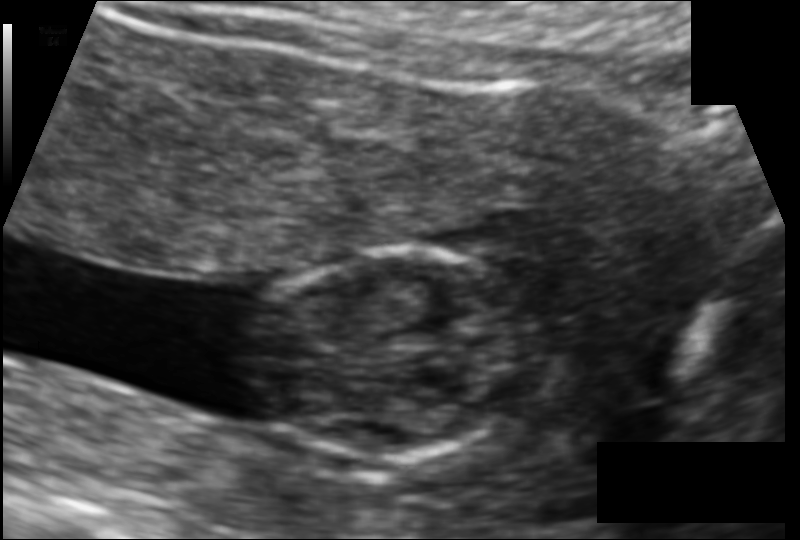
What is the fetal head circumference? Image width is 84.2 mm.

86.4 mm